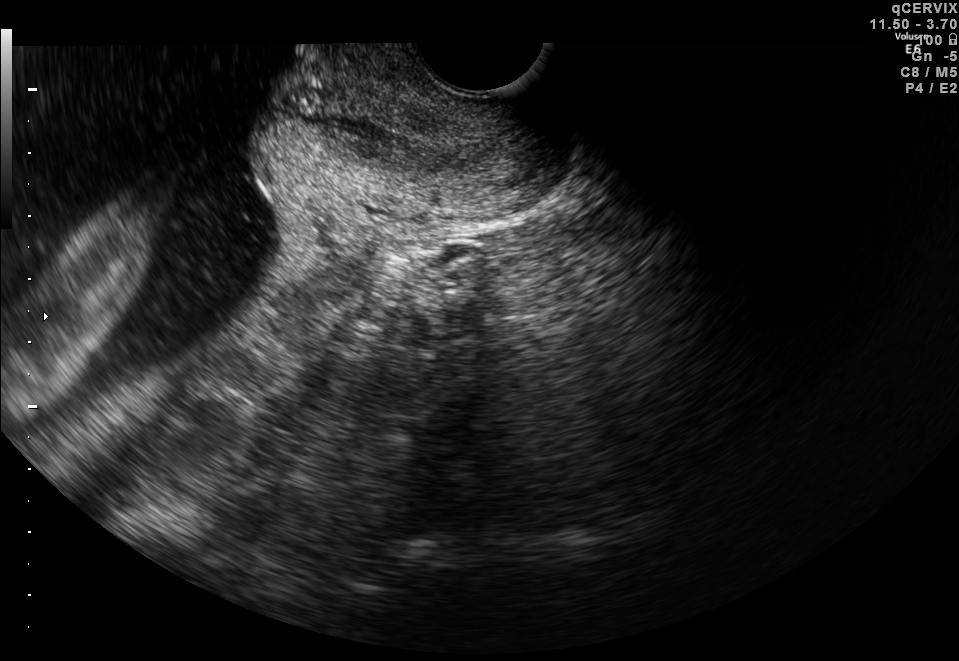
Which standard ultrasound plane is shown: fetal abdomen, fetal brain, fetal femur, fetal thorax, maternal cervix, or other? If it's fetal brain and one of the three standard brain planes (trans-thalamic, trans-cerebellum, trans-ventricular), name which.

Maternal cervix